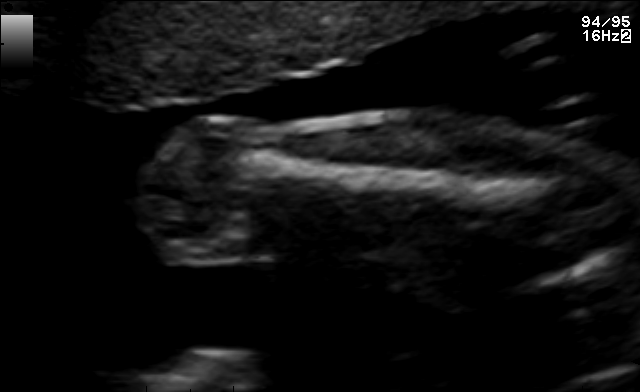
Identify the standard plane in this ultrasound image: fetal abdomen, fetal brain, fetal femur, fetal thorax, maternal cervix, or other. If it's fetal brain and one of the three standard brain planes (trans-thalamic, trans-cerebellum, trans-ventricular), name which.

Fetal femur